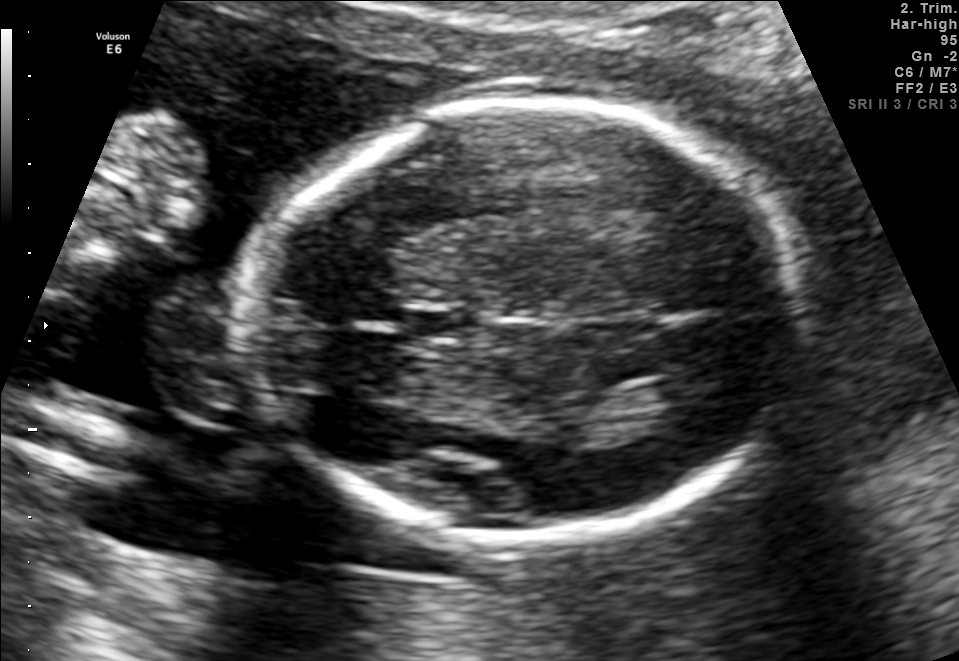
In this fetal brain, trans-thalamic plane, give the bounding box of the fetal head.

[242,105,797,542]